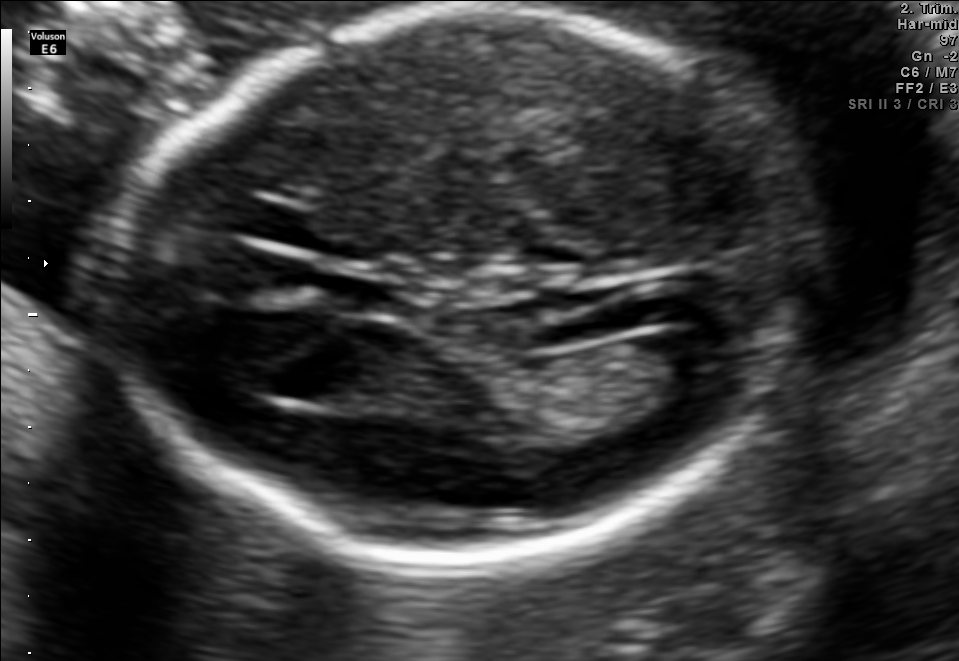
Fetal brain, trans-ventricular plane. Locate the cavum septum pellucidum.

CSP: [332,276,404,319]